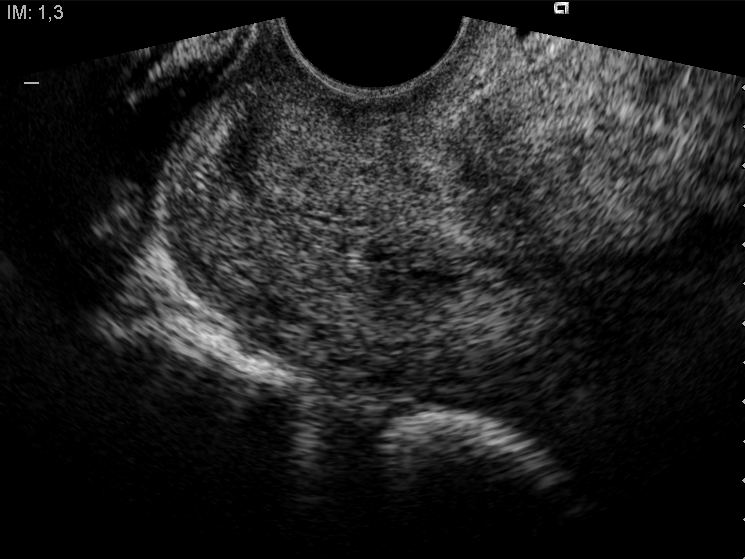
Classify this ultrasound image as one of these — fetal abdomen, fetal brain, fetal femur, fetal thorax, maternal cervix, or other. If it's fetal brain and one of the three standard brain planes (trans-thalamic, trans-cerebellum, trans-ventricular), name which.

Maternal cervix